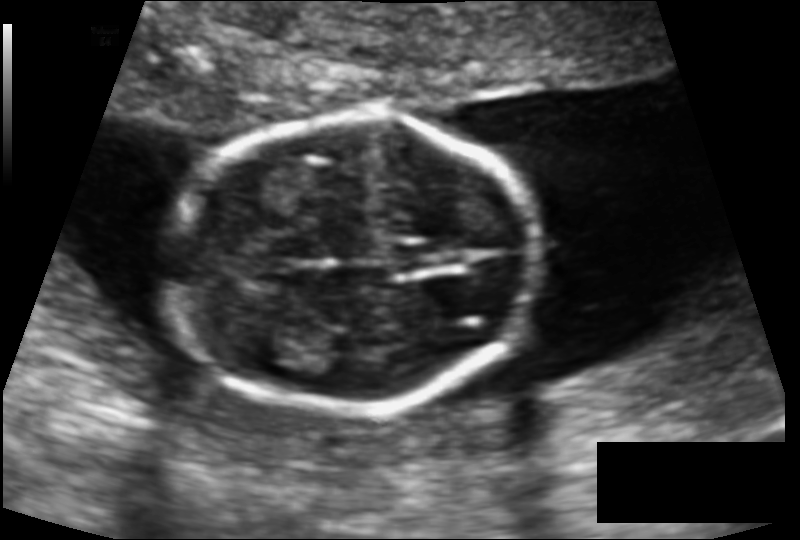
Fetal head ultrasound. Image width: 89.5 mm. Give [x1,y1,x2,y2] bounding boxes for each visible structure among: fetal head, CSP, LV.

Head: [166,118,537,410]
CSP: [392,243,437,272]